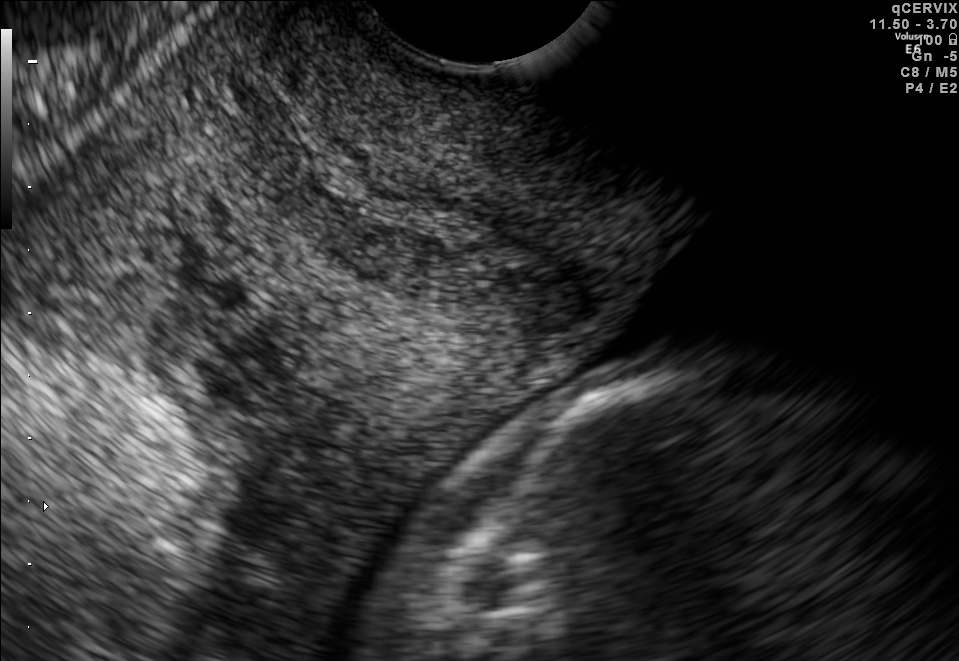
Classify this ultrasound image as one of these — fetal abdomen, fetal brain, fetal femur, fetal thorax, maternal cervix, or other. If it's fetal brain and one of the three standard brain planes (trans-thalamic, trans-cerebellum, trans-ventricular), name which.

Maternal cervix